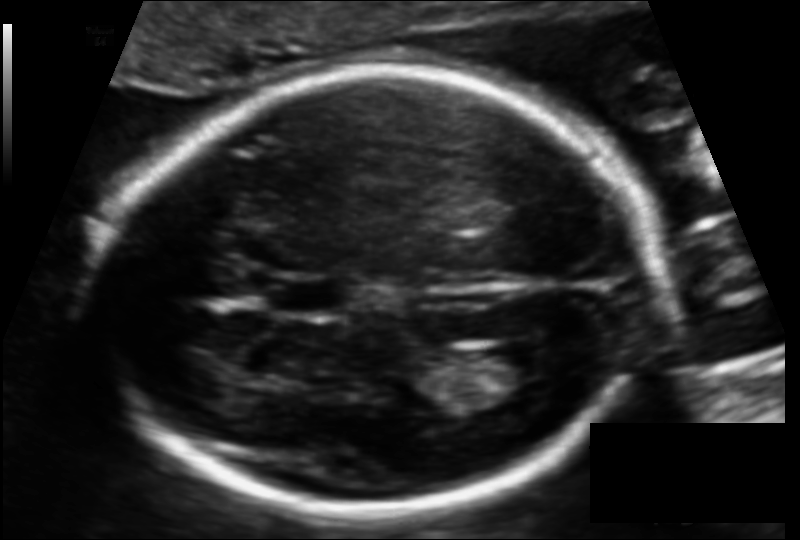
Fetal head ultrasound. Image width: 89.8 mm. Give [x1,y1,x2,y2] bounding boxes for each visible structure among: fetal head, CSP, LV.

Head: [94,69,652,511]
CSP: [265,277,343,315]
Lateral ventricle: [477,331,560,394]